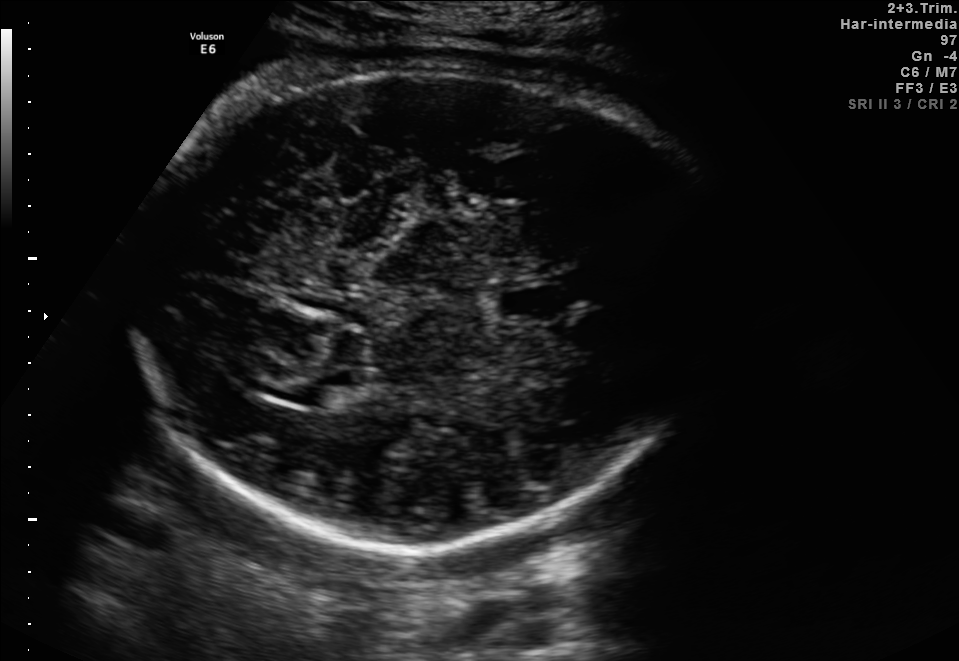
Fetal brain, trans-thalamic plane. Locate the cavum septum pellucidum.

CSP: [497,280,561,319]